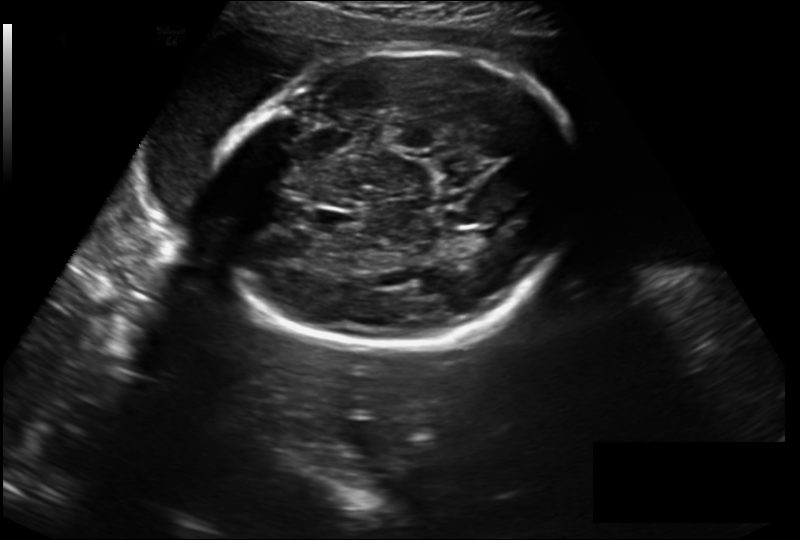
In this fetal head ultrasound, give bounding boxes for the head outline, cavum septum pellucidum (CSP), and lateral ventricle (LV), where visible. Image width: 184.1 mm.

Head: [212,52,581,347]